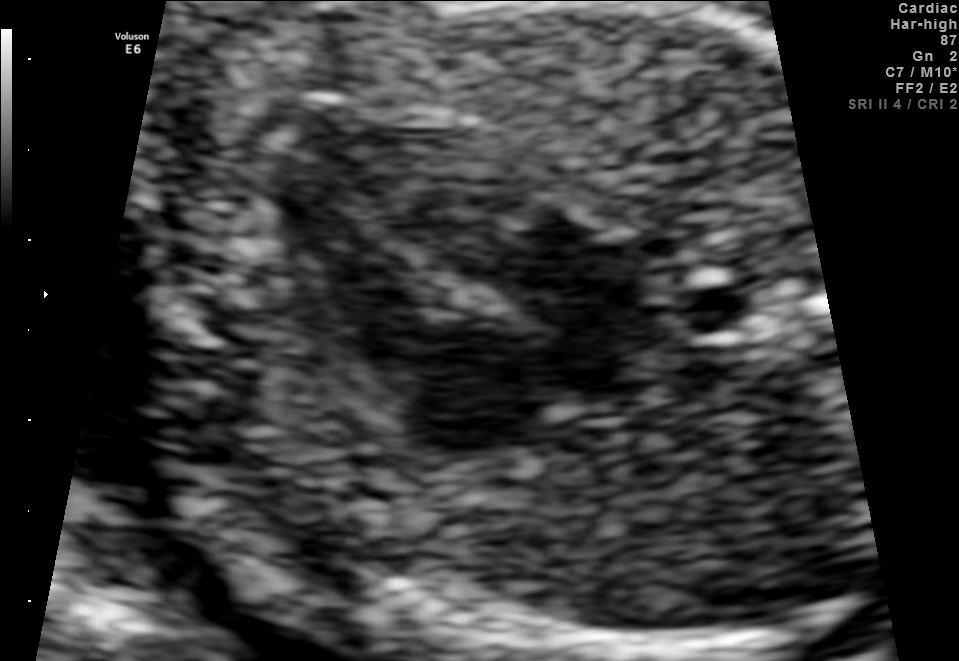
Classify this ultrasound image as one of these — fetal abdomen, fetal brain, fetal femur, fetal thorax, maternal cervix, or other. If it's fetal brain and one of the three standard brain planes (trans-thalamic, trans-cerebellum, trans-ventricular), name which.

Fetal thorax